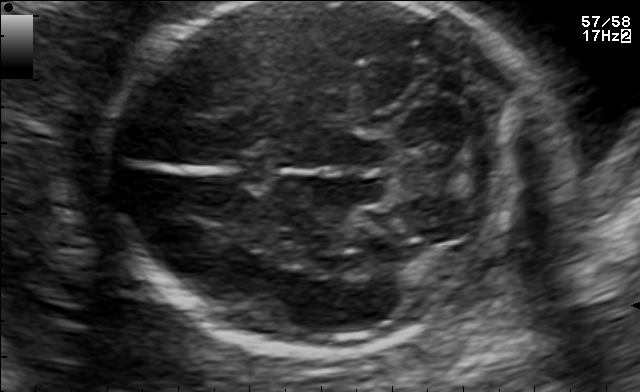
Fetal brain, trans-cerebellum plane. Locate the fetal head.

Head: [102,2,511,358]